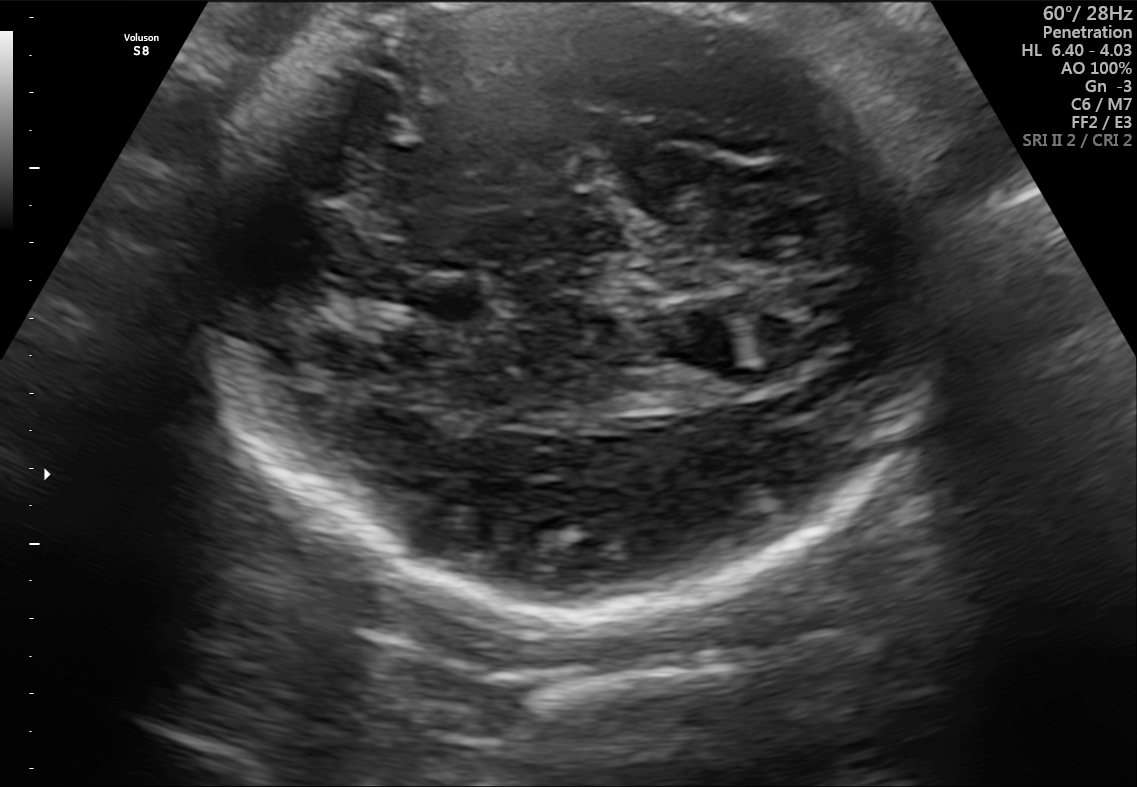
In this fetal brain, trans-thalamic plane, give bounding boxes for the head outline, cavum septum pellucidum (CSP), and lateral ventricle (LV), where visible.

Head: [209,5,938,620]
CSP: [408,276,487,316]